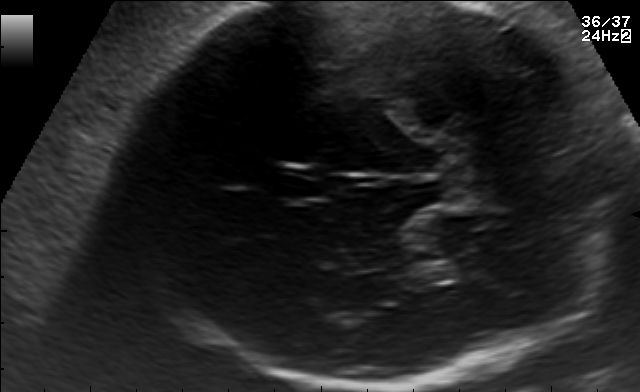
Fetal brain, trans-thalamic plane. Where is the fetal head?

Head bounding box: [115,2,624,390]